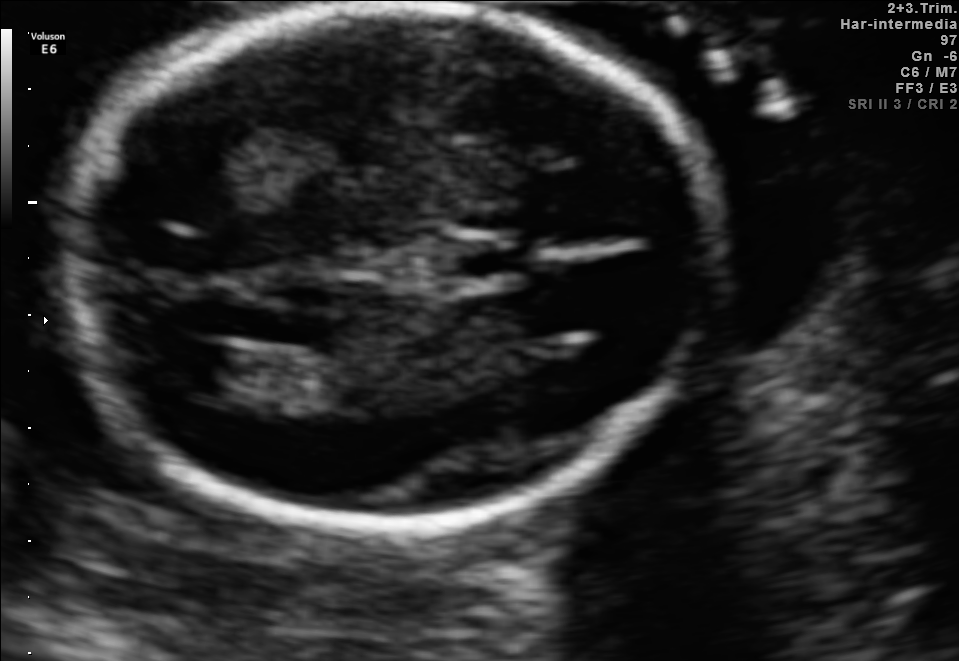
Fetal brain, trans-ventricular plane. Locate the fetal head and, if visible, the cavum septum pellucidum (CSP) and lateral ventricle (LV). Give bounding boxes as [x1,y1,x2,y2].

Head: [59,7,718,536]
CSP: [448,243,521,275]
Lateral ventricle: [154,331,243,401]